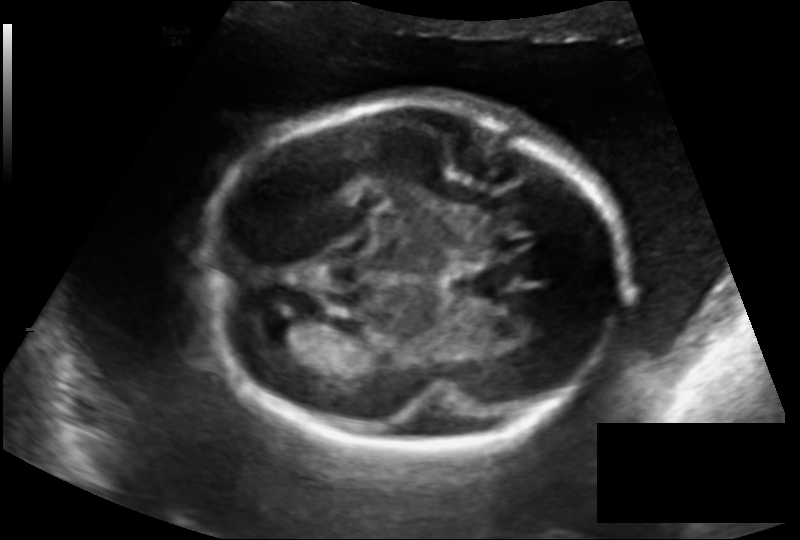
From this fetal ultrasound, estimate the head circumference (image width 129.7 mm).

Head circumference: 199.5 mm.